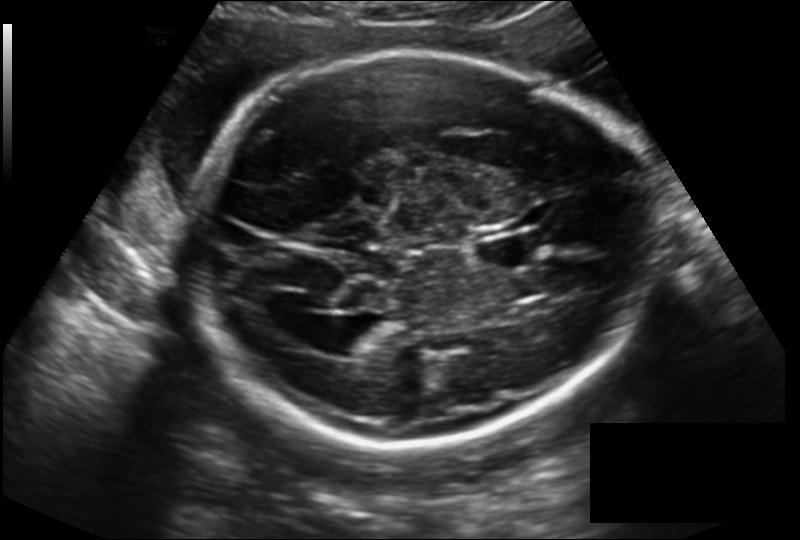
Estimate the fetal head circumference from this 2D ultrasound.

Head circumference: 270.3 mm (image width 155.0 mm).